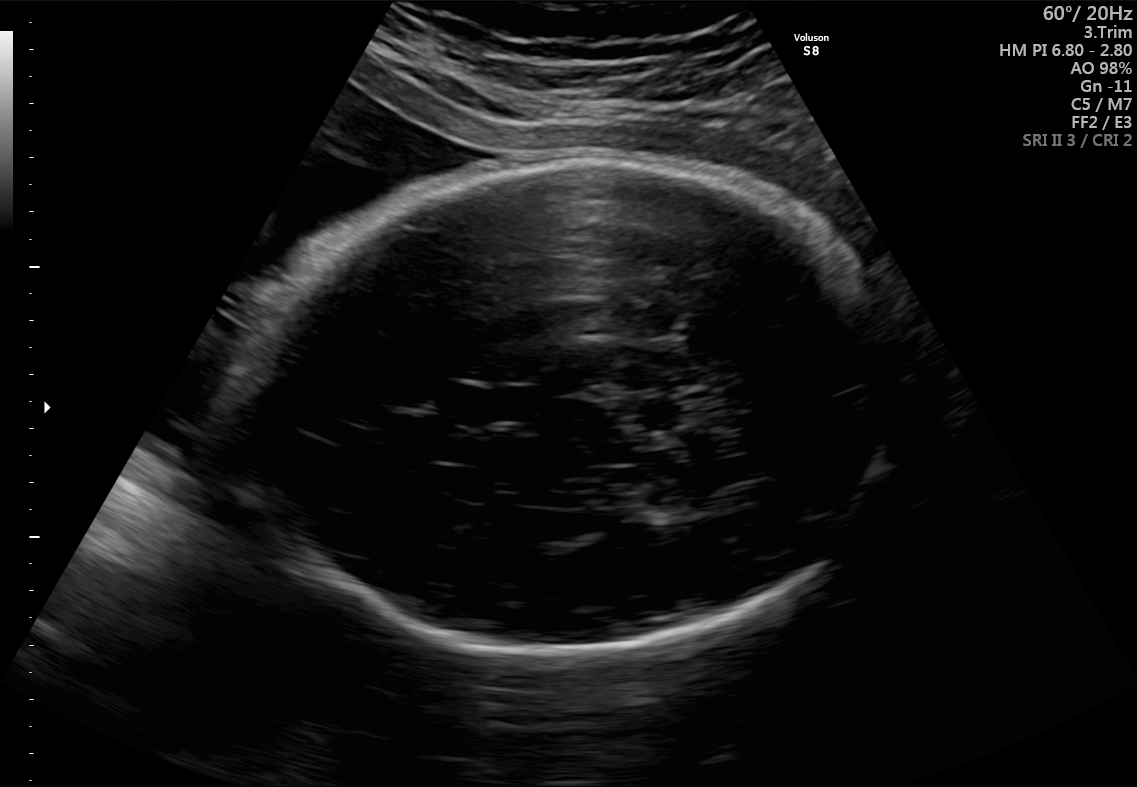
Fetal brain, trans-thalamic plane. Give [x1,y1,x2,y2] bounding boxes for each visible structure among: fetal head, CSP, LV.

Head: [225,154,909,662]